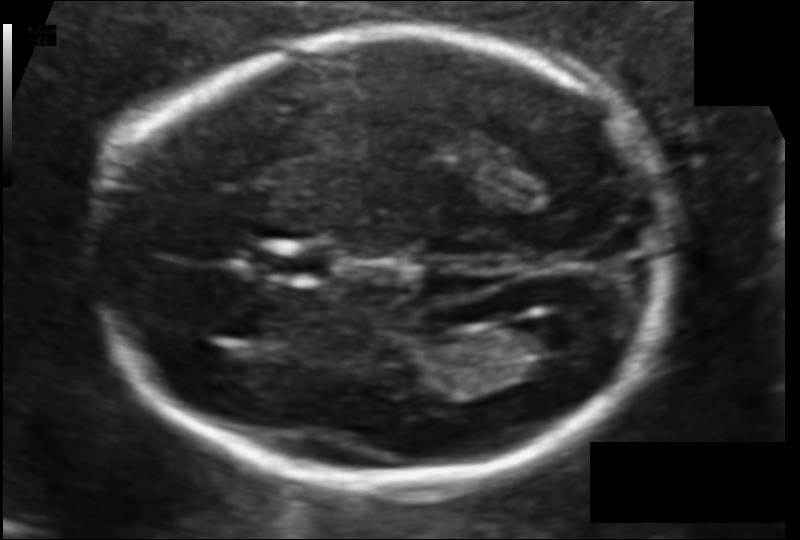
In this fetal head ultrasound, give the bounding box of the fetal head. Image width: 85.0 mm.

[98,32,670,485]